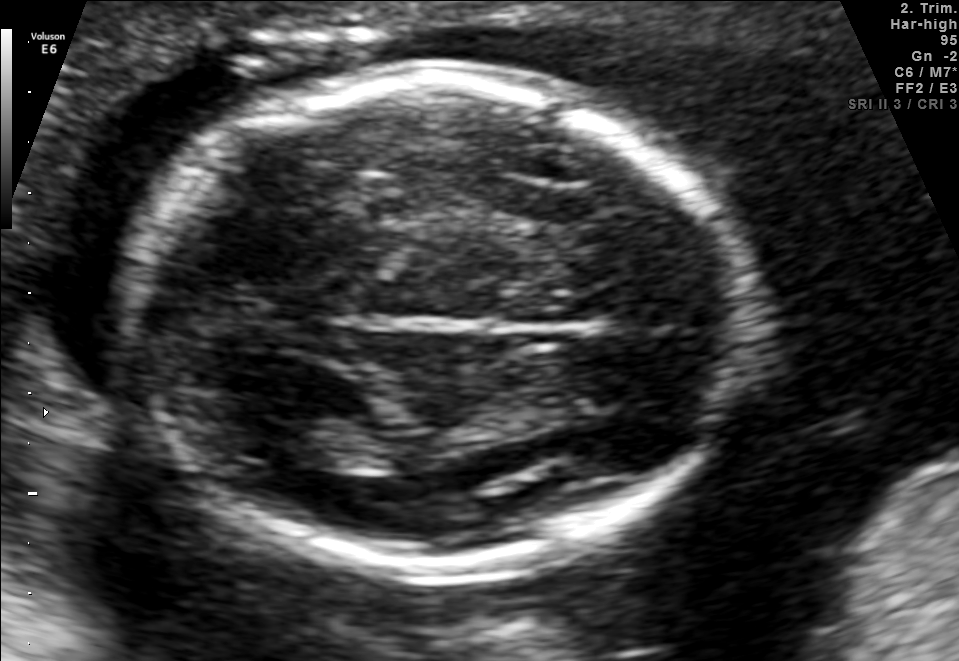
Fetal brain, trans-thalamic plane. Locate the fetal head and, if visible, the cavum septum pellucidum (CSP) and lateral ventricle (LV). Give bounding boxes as [x1,y1,x2,y2].

Head: [119,76,750,569]
Lateral ventricle: [245,413,345,473]